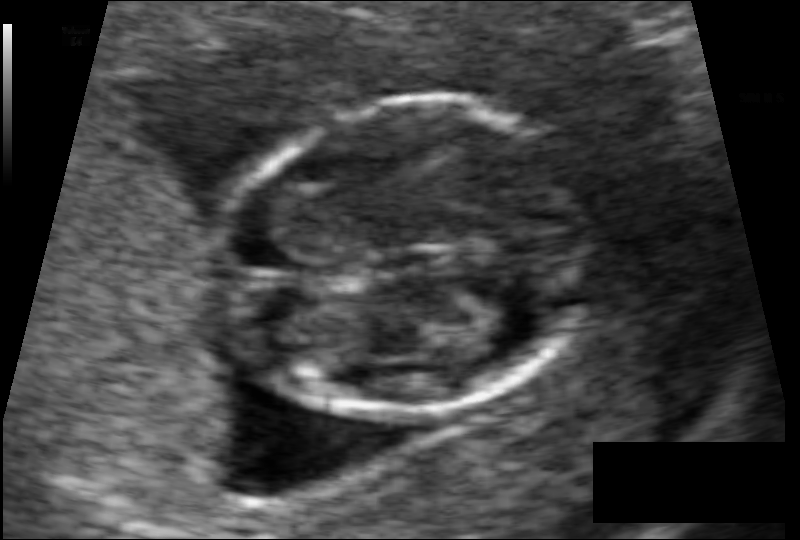
Estimate the fetal head circumference from this 2D ultrasound.

Head circumference: 69.5 mm (image width 48.9 mm).